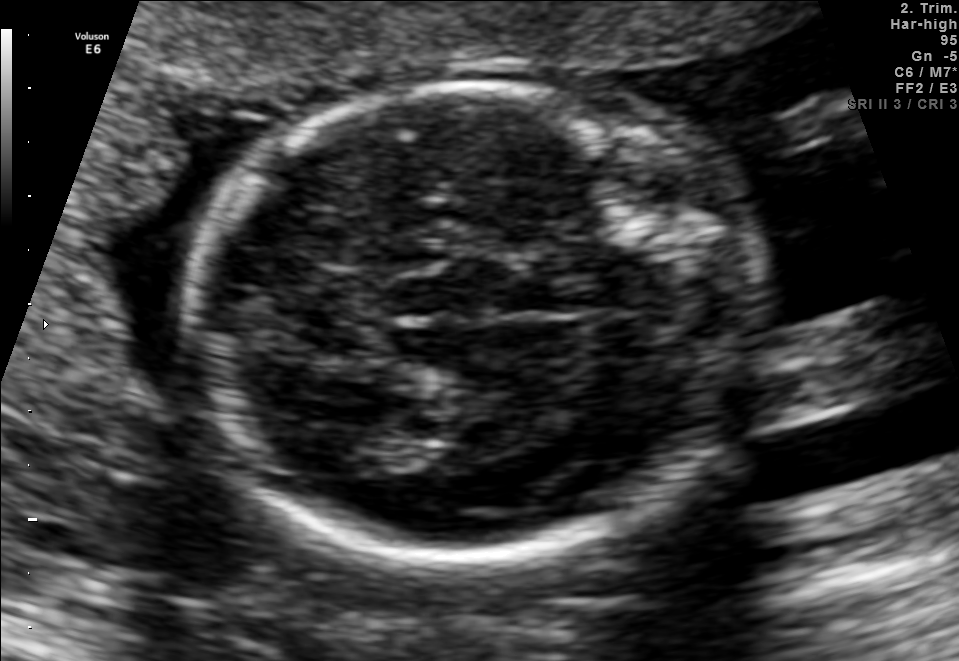
Fetal brain, trans-thalamic plane. Where is the fetal head?

Head bounding box: [181,87,752,560]